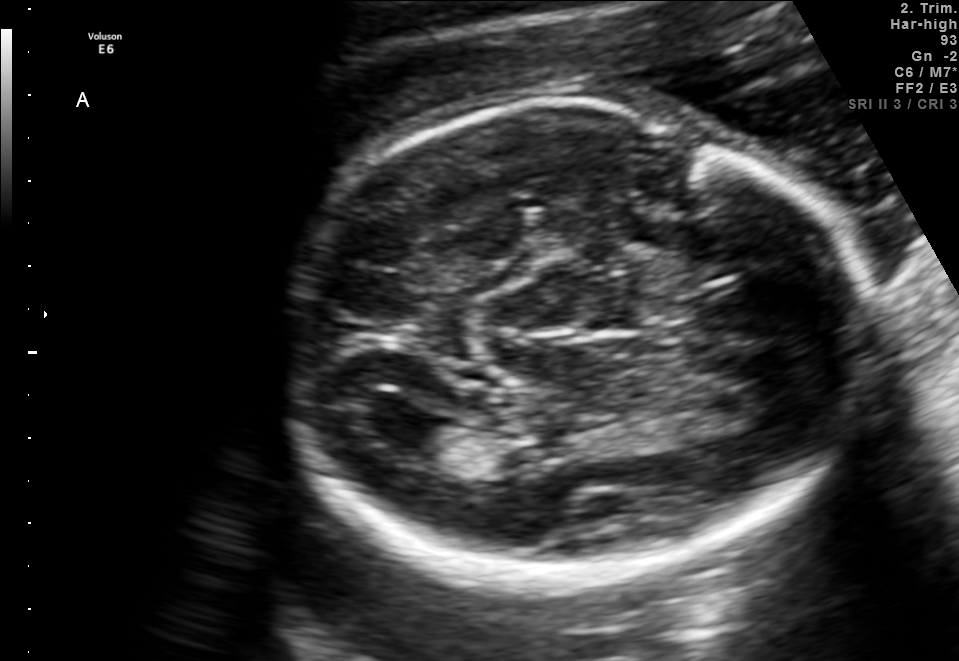
Fetal brain, trans-ventricular plane. Give [x1,y1,x2,y2] bounding boxes for each visible structure among: fetal head, CSP, LV.

Head: [271,101,880,598]
Lateral ventricle: [363,394,451,460]